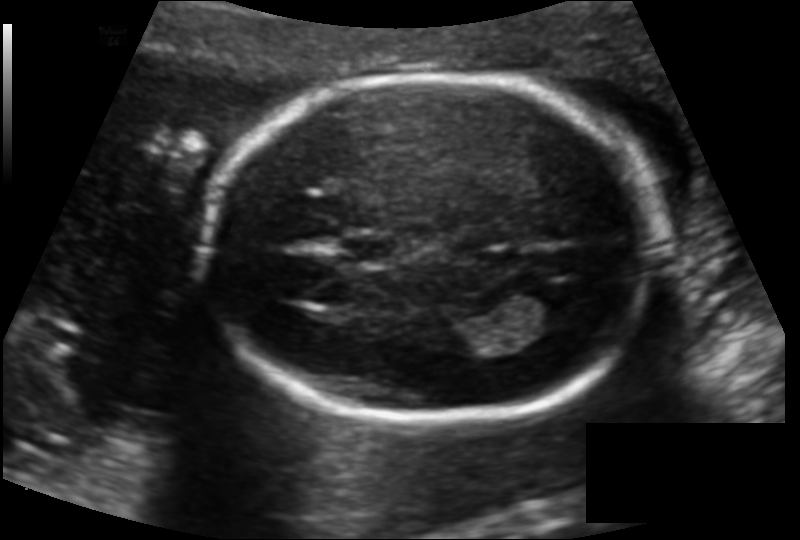
From this fetal ultrasound, estimate the head circumference (image width 104.1 mm).

Head circumference: 172.0 mm.